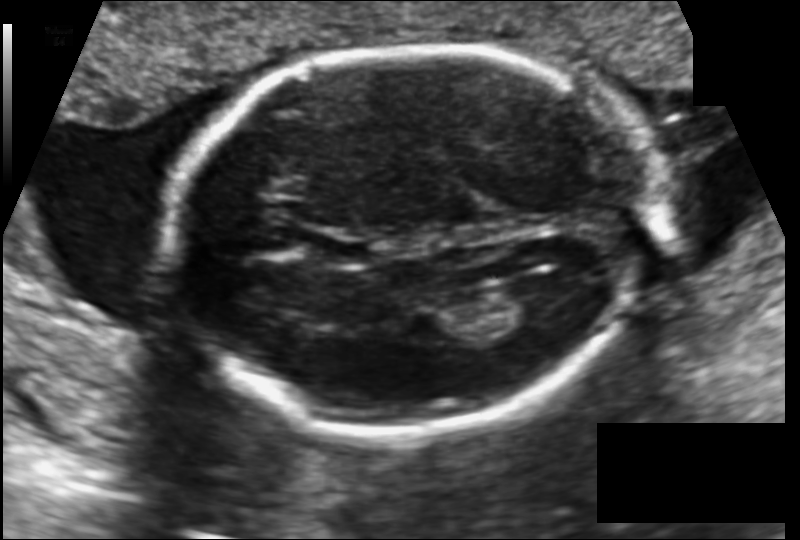
Fetal head ultrasound. Image width: 106.0 mm. Where is the cavum septum pellucidum?

CSP bounding box: [311,231,374,269]